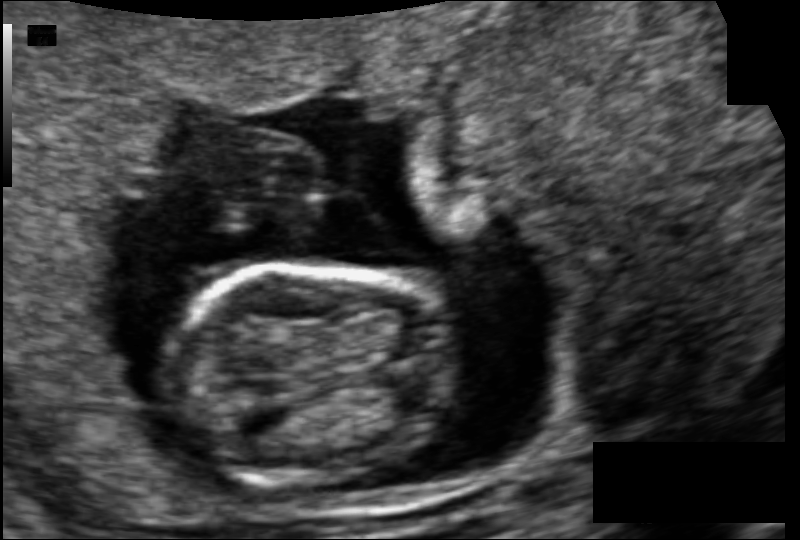
Fetal head ultrasound. Image width: 70.0 mm. Locate the fetal head.

Head: [166,262,457,485]